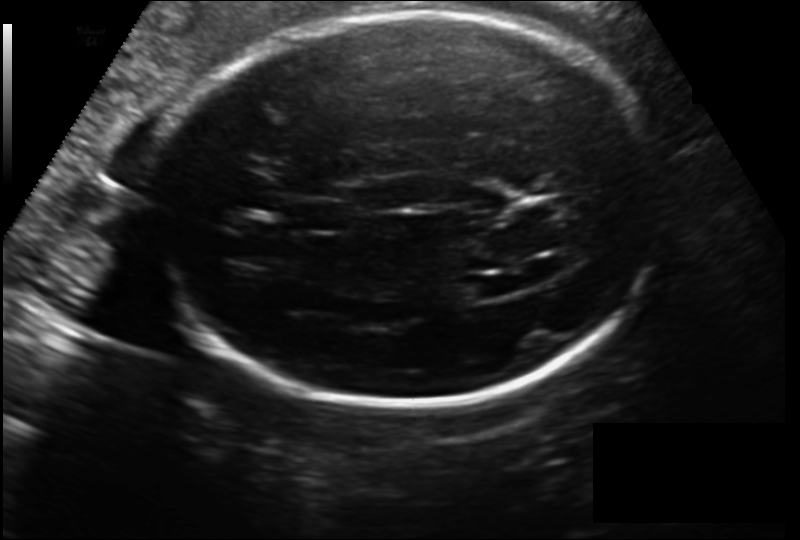
Measure the fetal head circumference shown in this ultrasound image. Image width: 149.1 mm.

Head circumference: 270.8 mm.